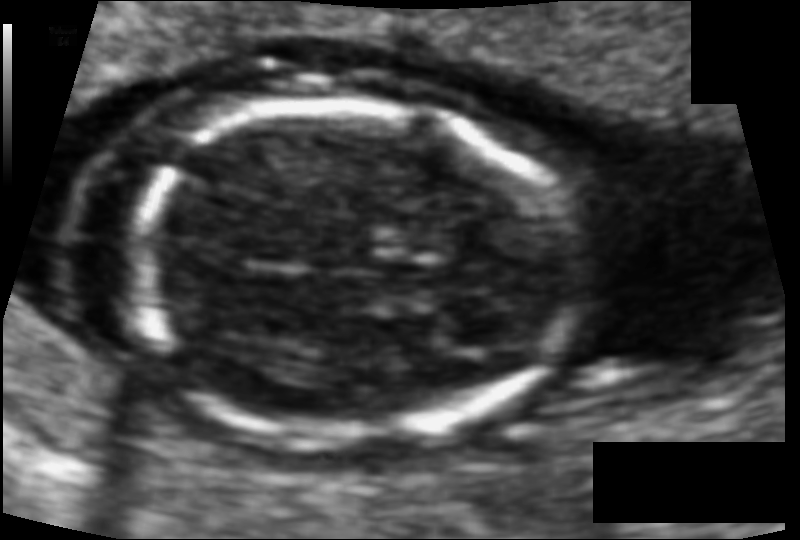
Fetal head ultrasound. Image width: 65.1 mm. Where is the fetal head?

Head bounding box: [132,101,570,437]